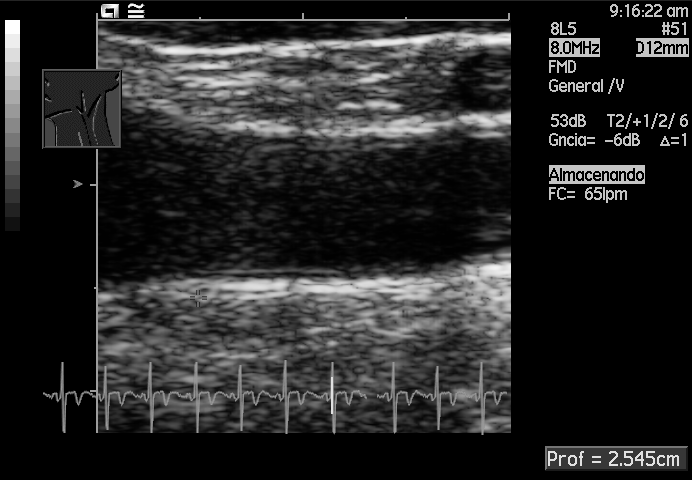
Identify the standard plane in this ultrasound image: fetal abdomen, fetal brain, fetal femur, fetal thorax, maternal cervix, or other. If it's fetal brain and one of the three standard brain planes (trans-thalamic, trans-cerebellum, trans-ventricular), name which.

Other